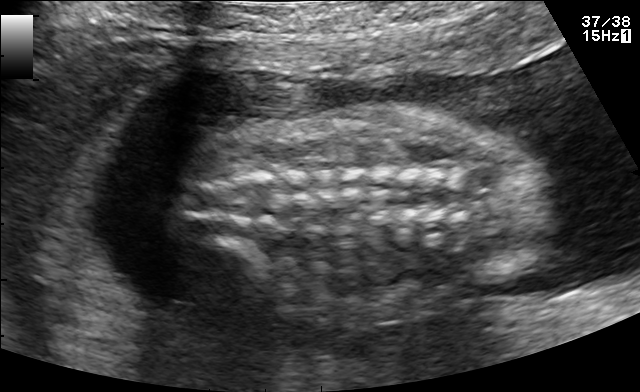
This is a 2D ultrasound frame. Does it show fetal abdomen, fetal brain, fetal femur, fetal thorax, maternal cervix, or other? If it's fetal brain and one of the three standard brain planes (trans-thalamic, trans-cerebellum, trans-ventricular), name which.

Other